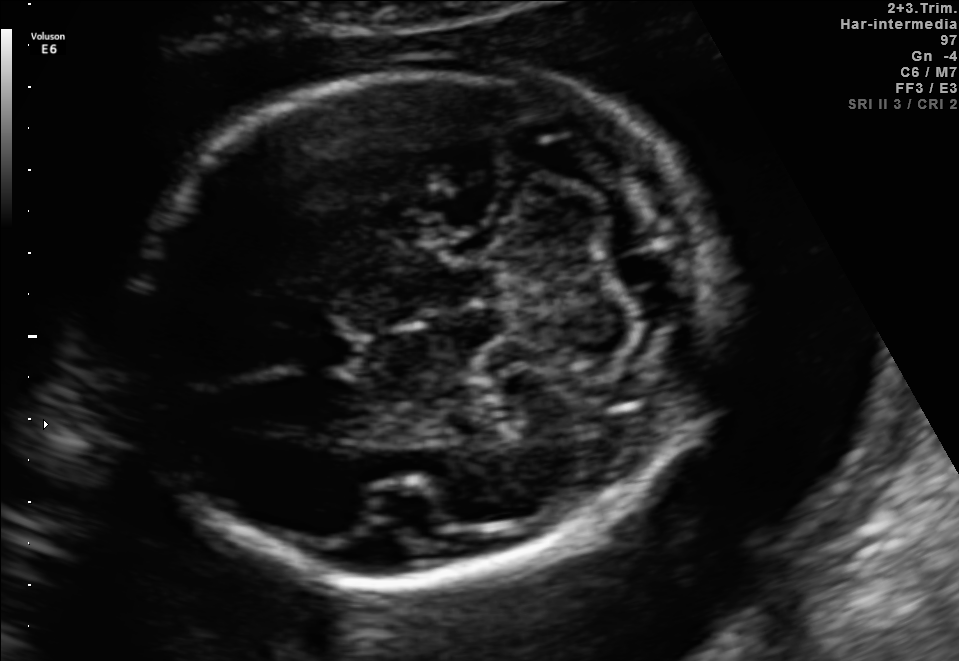
In this fetal brain, trans-cerebellum plane, give the bounding box of the cavum septum pellucidum.

[288,329,358,374]